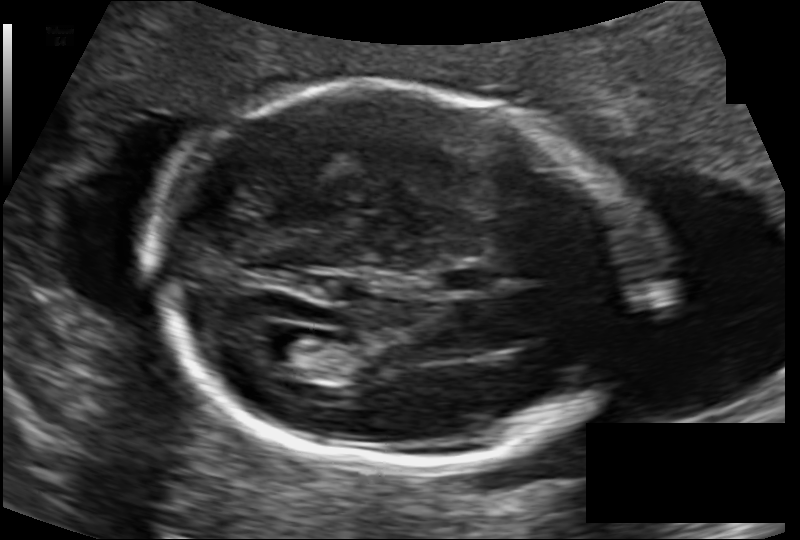
Fetal head ultrasound. Image width: 95.8 mm. Where is the fetal head?

Head bounding box: [147,89,647,467]